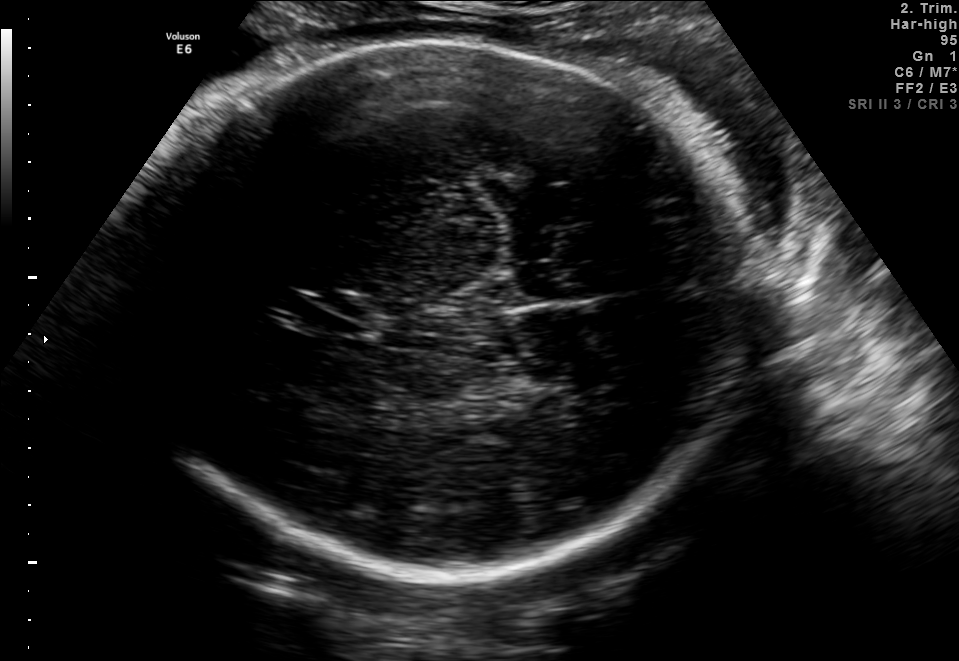
Fetal brain, trans-thalamic plane. Locate the fetal head.

Head: [124,43,749,576]